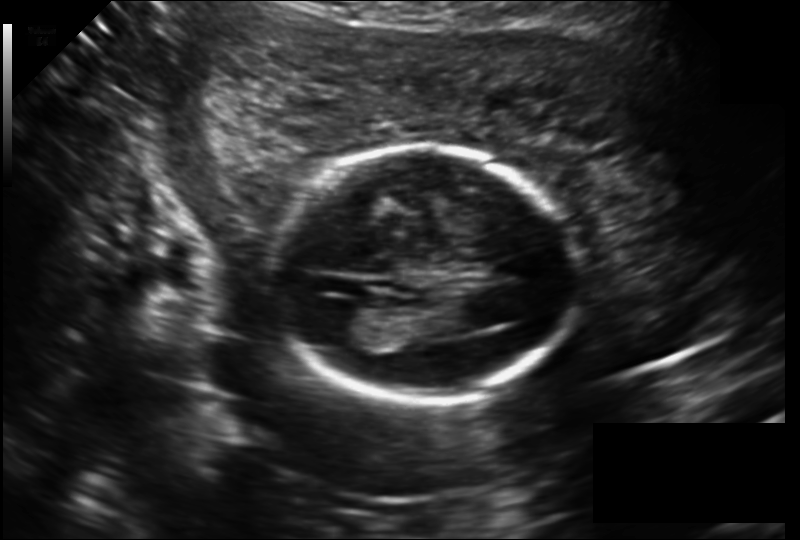
Fetal head ultrasound. Image width: 142.0 mm. Where is the lateral ventricle?

Lateral ventricle bounding box: [302,295,363,335]